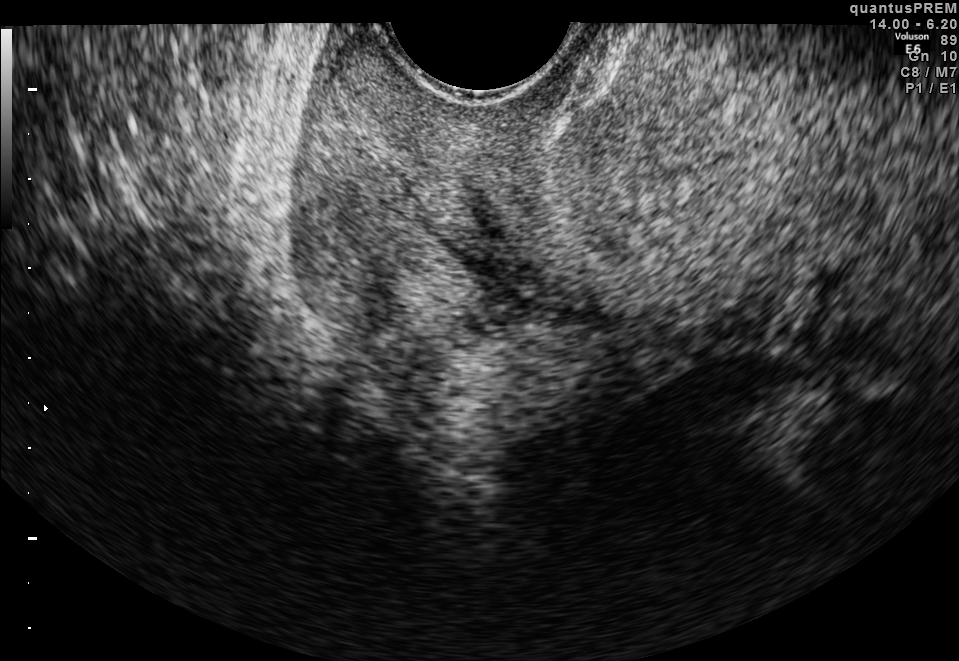
Classify this ultrasound image as one of these — fetal abdomen, fetal brain, fetal femur, fetal thorax, maternal cervix, or other. If it's fetal brain and one of the three standard brain planes (trans-thalamic, trans-cerebellum, trans-ventricular), name which.

Maternal cervix